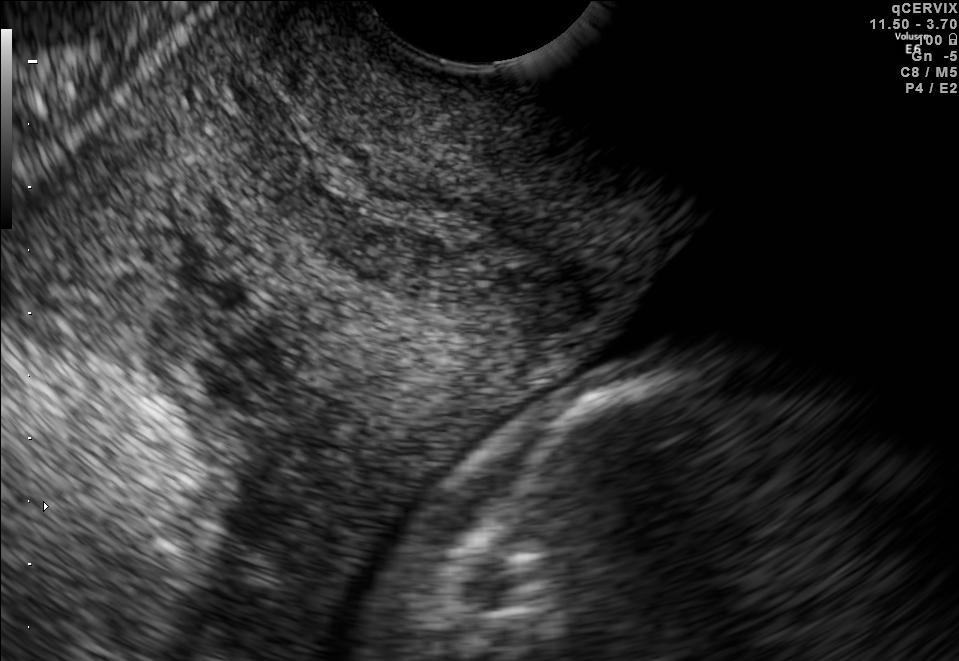
Identify the standard plane in this ultrasound image: fetal abdomen, fetal brain, fetal femur, fetal thorax, maternal cervix, or other. If it's fetal brain and one of the three standard brain planes (trans-thalamic, trans-cerebellum, trans-ventricular), name which.

Maternal cervix